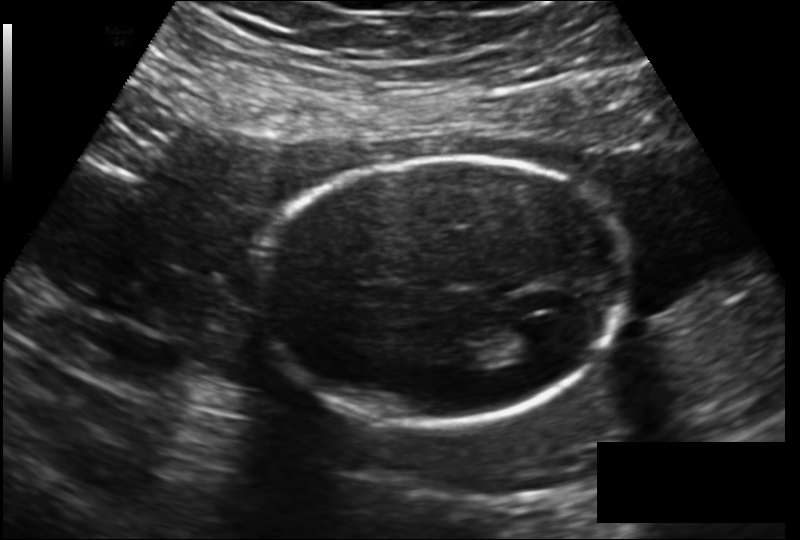
Estimate the fetal head circumference from this 2D ultrasound. Image width: 137.8 mm.

Head circumference: 178.6 mm.